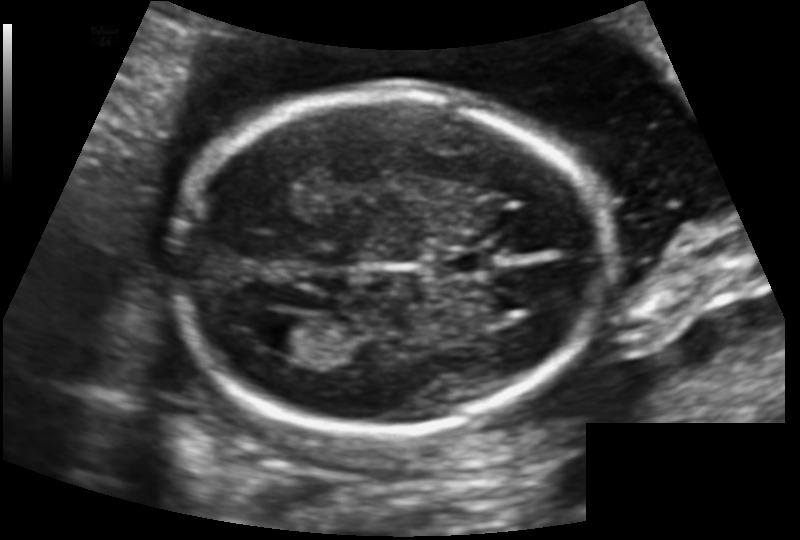
Fetal head ultrasound. Image width: 103.5 mm. Where is the cavum septum pellucidum?

CSP bounding box: [432,248,494,277]